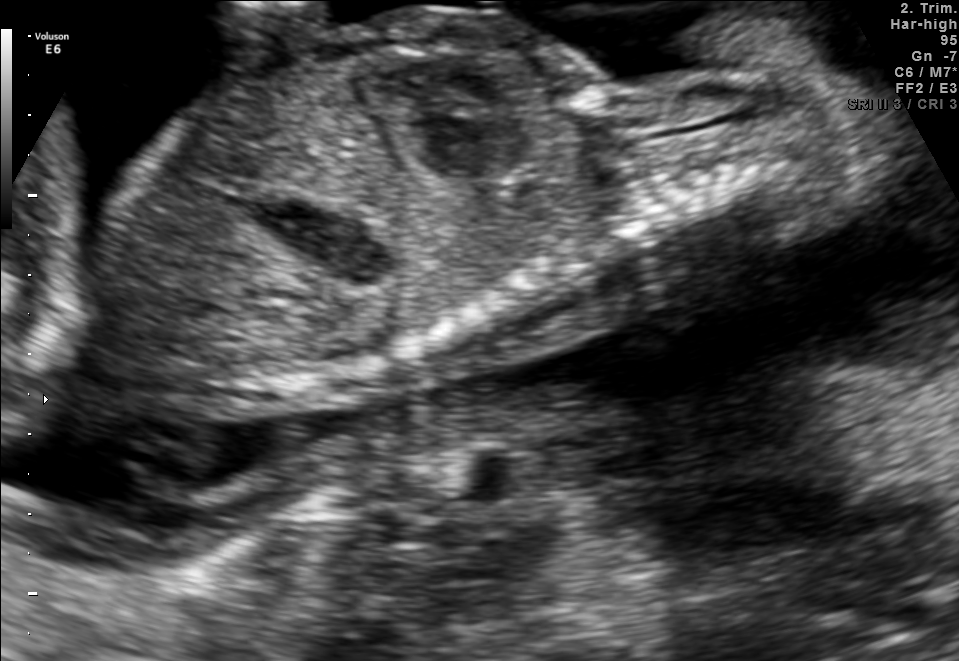
Identify the standard plane in this ultrasound image: fetal abdomen, fetal brain, fetal femur, fetal thorax, maternal cervix, or other. If it's fetal brain and one of the three standard brain planes (trans-thalamic, trans-cerebellum, trans-ventricular), name which.

Other